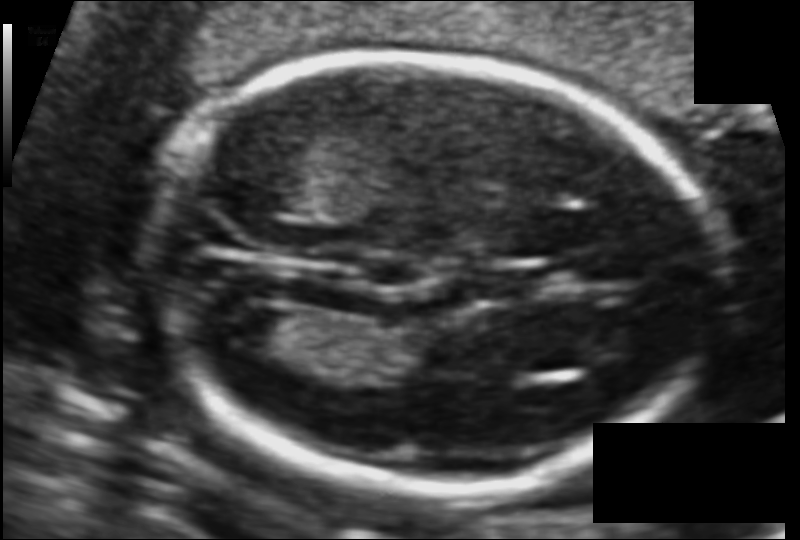
Estimate the fetal head circumference from this 2D ultrasound.

Head circumference: 154.3 mm (image width 75.8 mm).